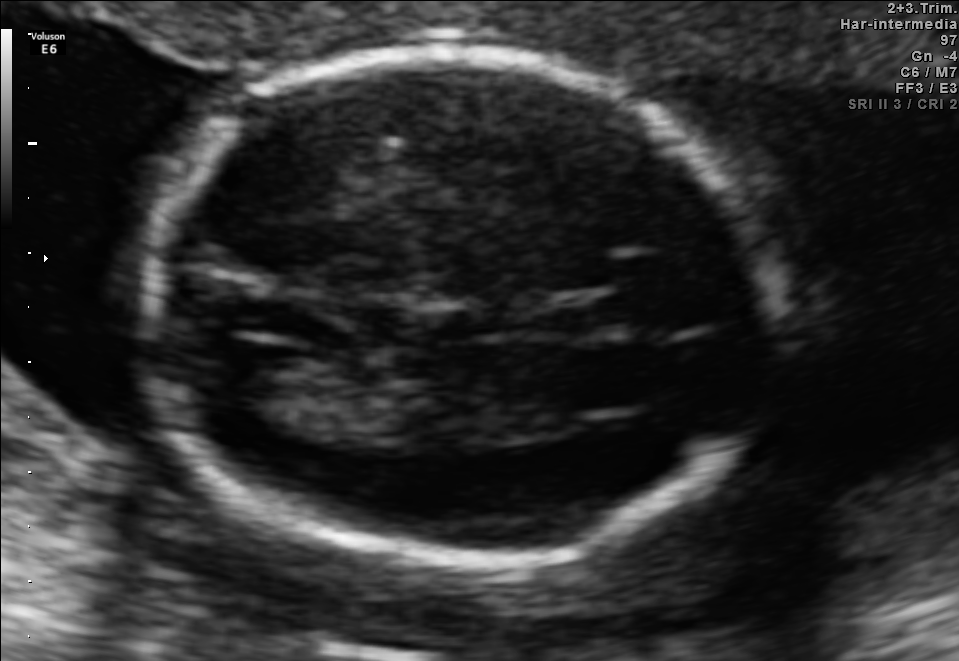
In this fetal brain, trans-ventricular plane, give bounding boxes for the head outline, cavum septum pellucidum (CSP), and lateral ventricle (LV), where visible.

Head: [124,44,797,579]